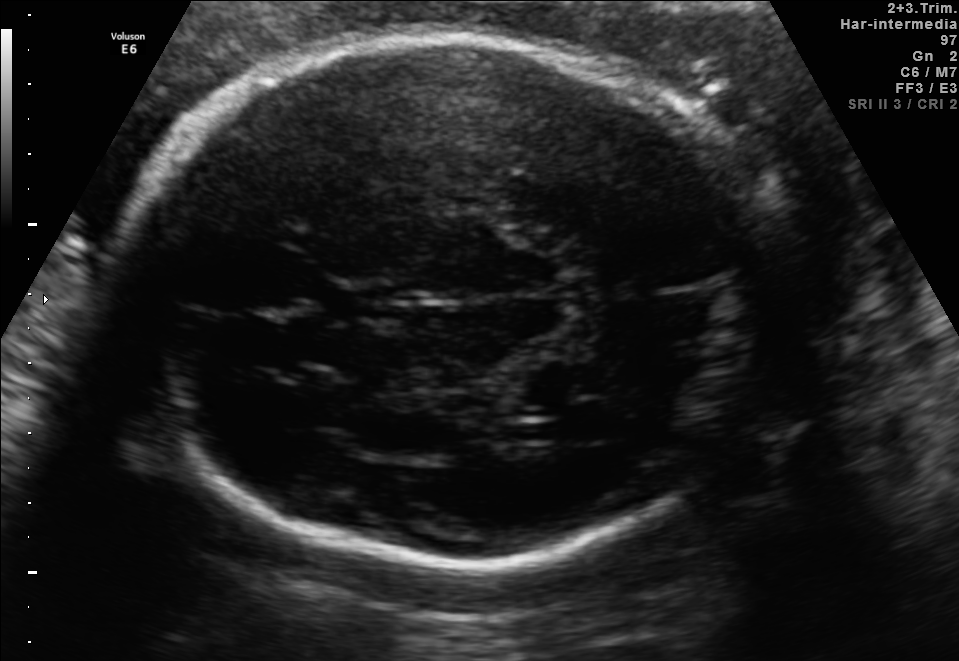
Fetal brain, trans-thalamic plane. Locate the cavum septum pellucidum.

CSP: [322,280,392,324]